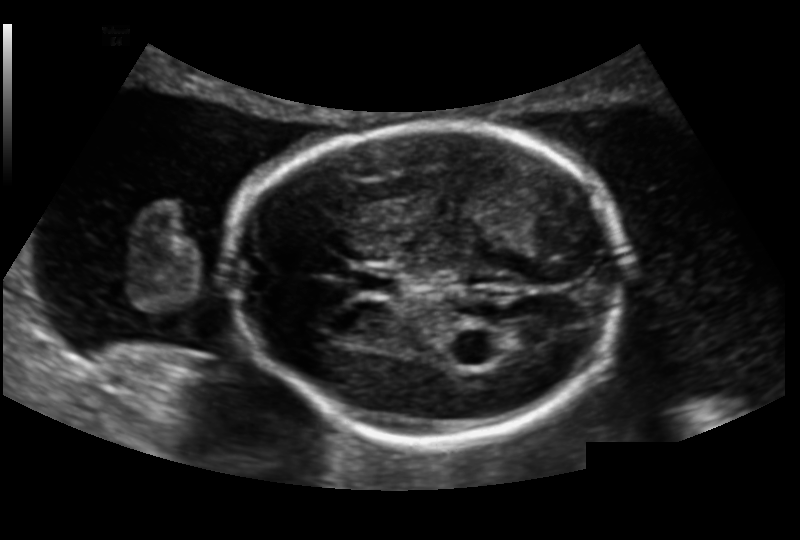
Fetal head ultrasound. Image width: 121.1 mm. Locate the cavum septum pellucidum.

CSP: [352,268,402,297]